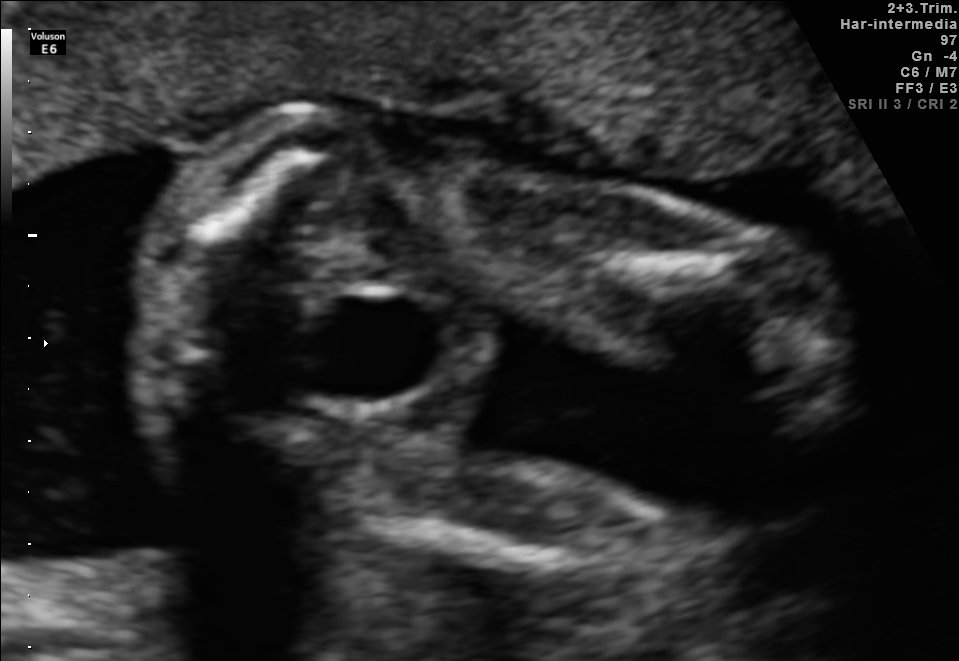
Which standard ultrasound plane is shown: fetal abdomen, fetal brain, fetal femur, fetal thorax, maternal cervix, or other? If it's fetal brain and one of the three standard brain planes (trans-thalamic, trans-cerebellum, trans-ventricular), name which.

Fetal femur